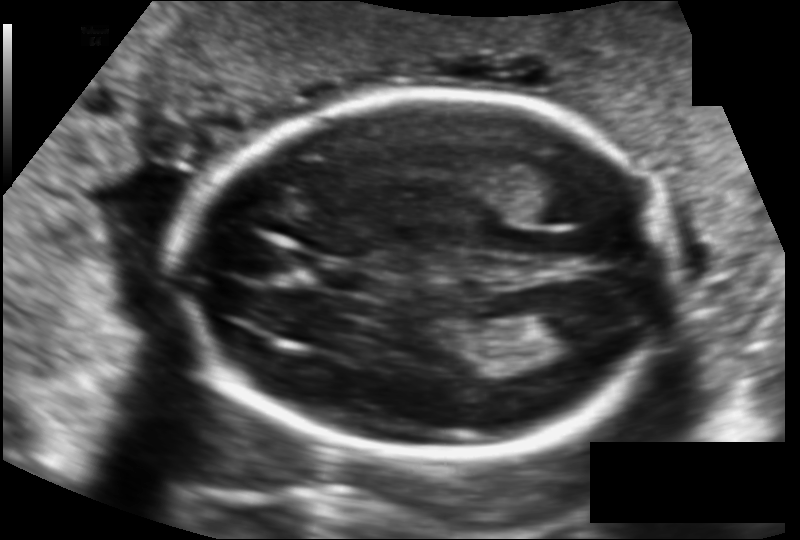
What is the fetal head circumference? Image width is 98.9 mm.

174.0 mm